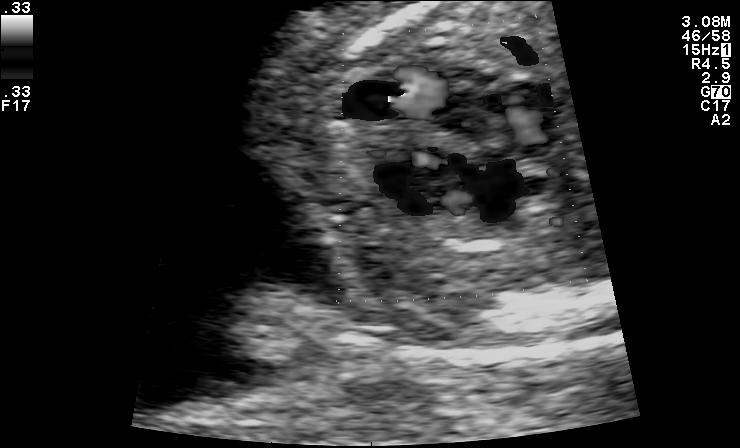
Classify this ultrasound image as one of these — fetal abdomen, fetal brain, fetal femur, fetal thorax, maternal cervix, or other. If it's fetal brain and one of the three standard brain planes (trans-thalamic, trans-cerebellum, trans-ventricular), name which.

Other